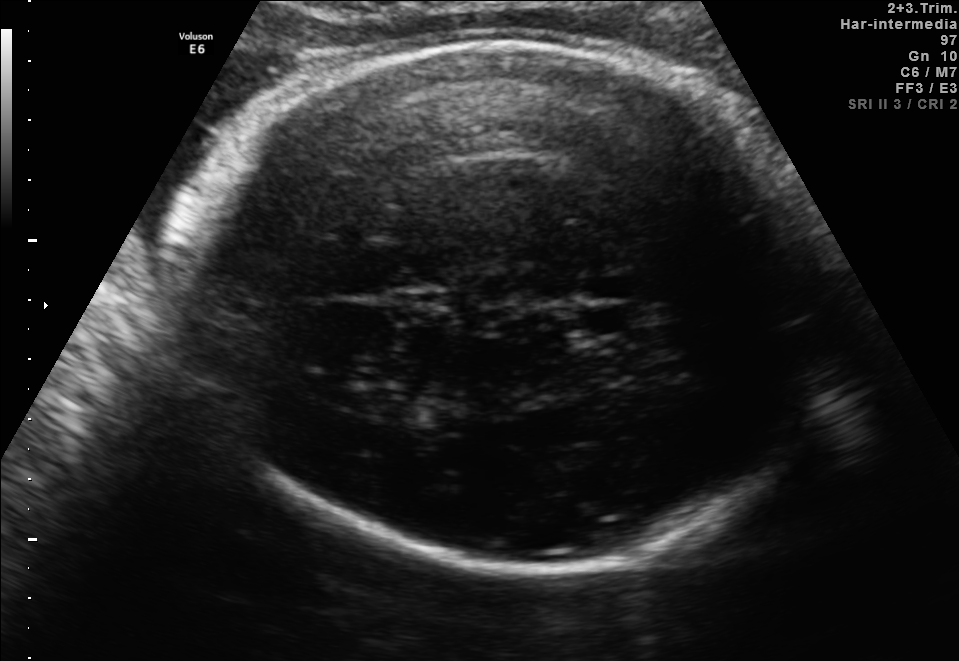
In this fetal brain, trans-thalamic plane, give the bounding box of the fetal head.

[197,38,836,569]